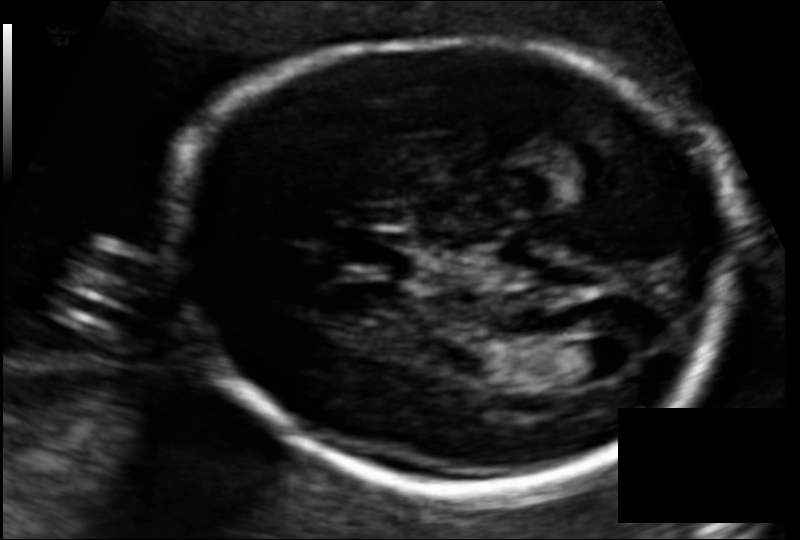
Fetal head ultrasound. Image width: 86.4 mm. Where is the cavum septum pellucidum?

CSP bounding box: [342,228,416,277]